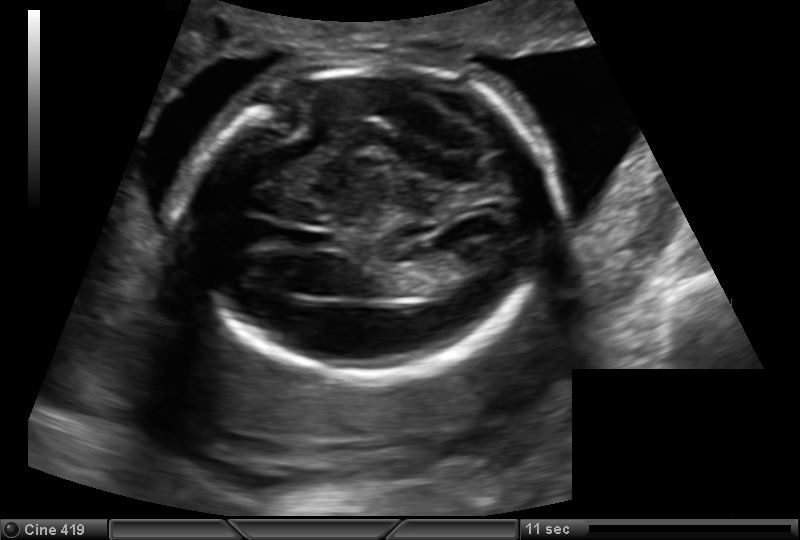
Estimate the fetal head circumference from this 2D ultrasound.

Head circumference: 170.7 mm (image width 122.2 mm).